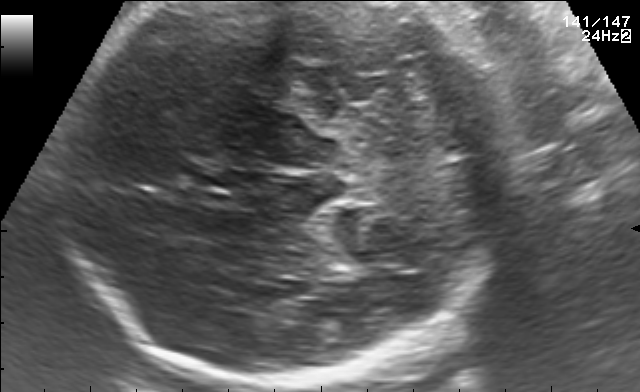
Fetal brain, trans-cerebellum plane. Give [x1,y1,x2,y2] bounding boxes for each visible structure among: fetal head, CSP, LV.

Head: [67,4,498,385]